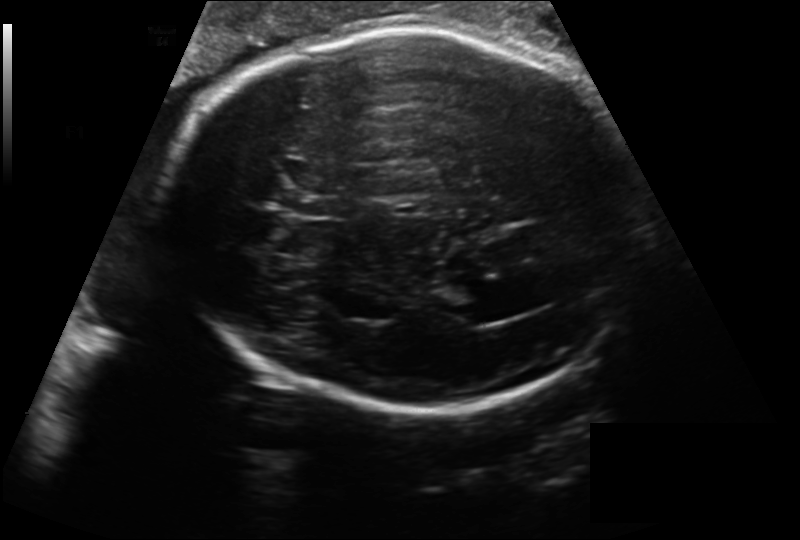
From this fetal ultrasound, estimate the head circumference (image width 174.3 mm).

Head circumference: 296.4 mm.